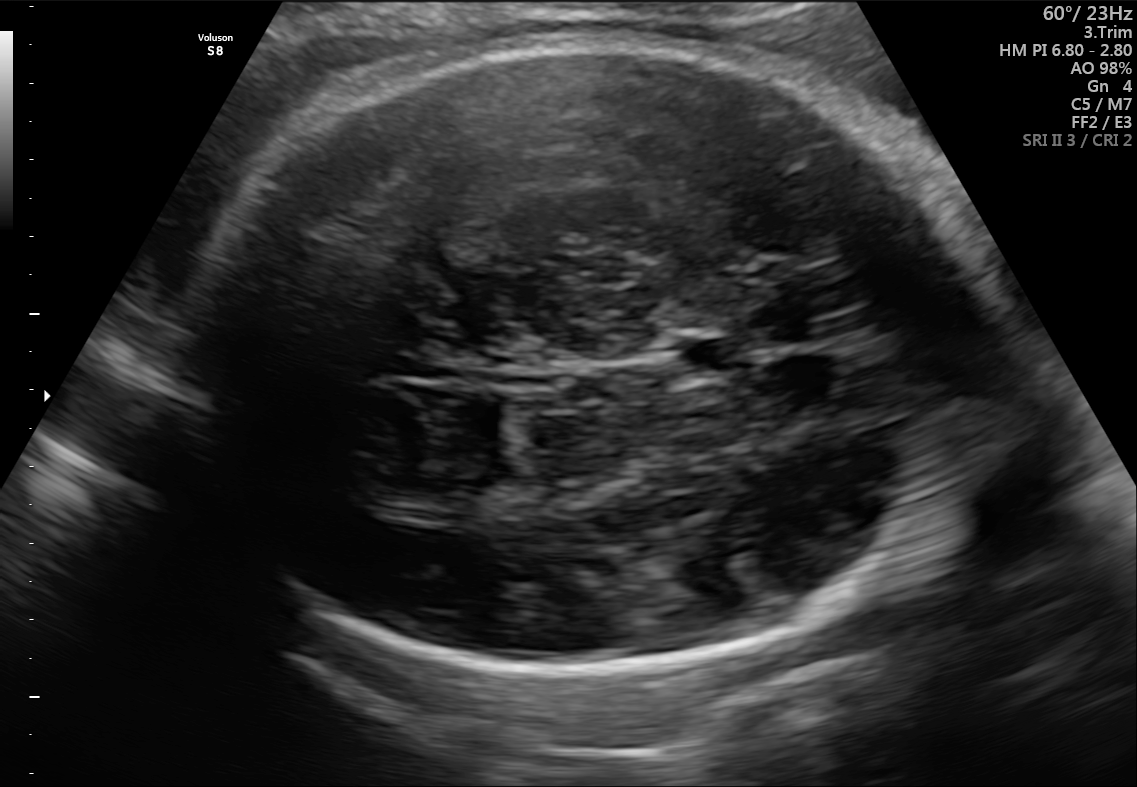
In this fetal brain, trans-thalamic plane, give the bounding box of the fetal head.

[194,40,992,685]